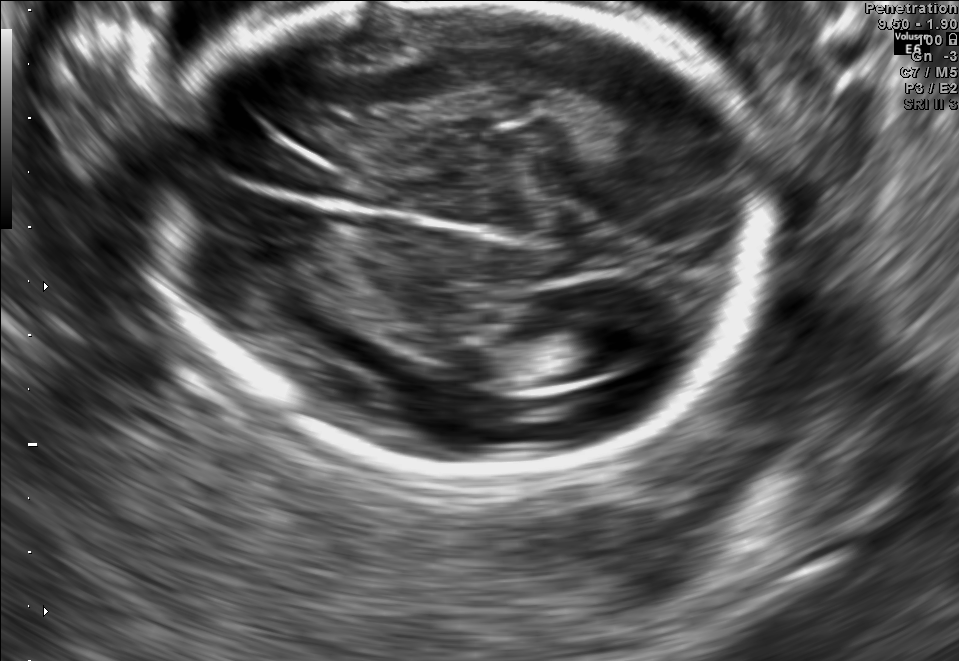
In this fetal brain, trans-ventricular plane, give the bounding box of the fetal head.

[146,3,777,466]